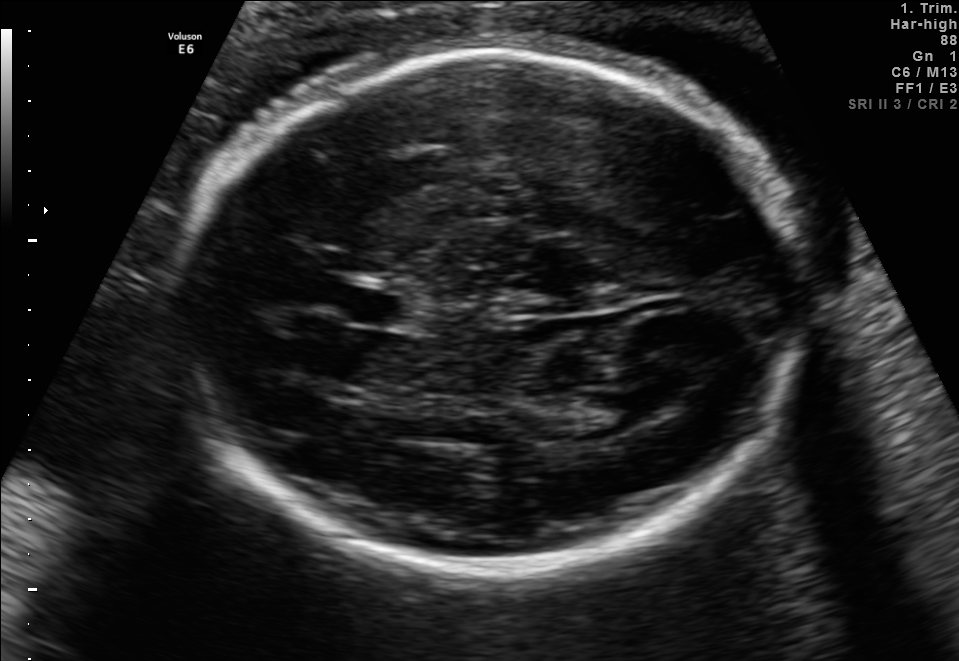
In this fetal brain, trans-thalamic plane, give bounding boxes for the head outline, cavum septum pellucidum (CSP), and lateral ventricle (LV), where visible.

Head: [180,54,819,573]
CSP: [343,286,411,328]
Lateral ventricle: [570,387,655,438]